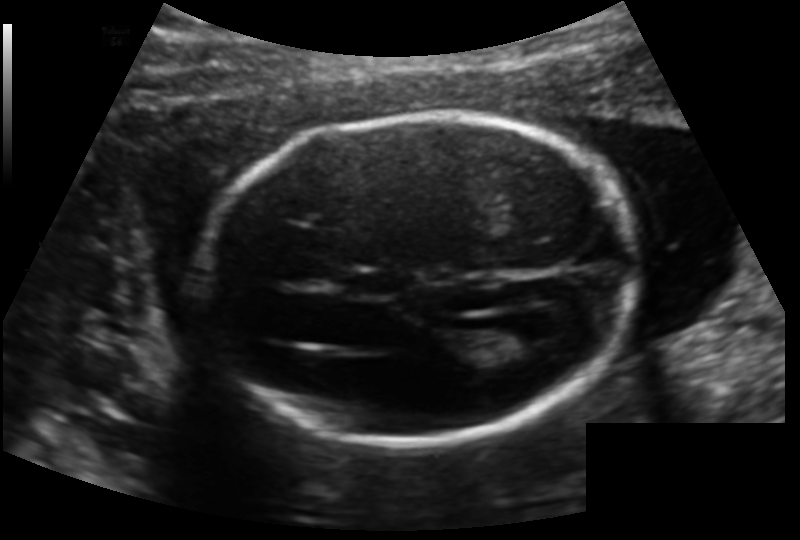
Fetal head ultrasound. Image width: 112.1 mm. Where is the fetal head?

Head bounding box: [203,114,637,444]